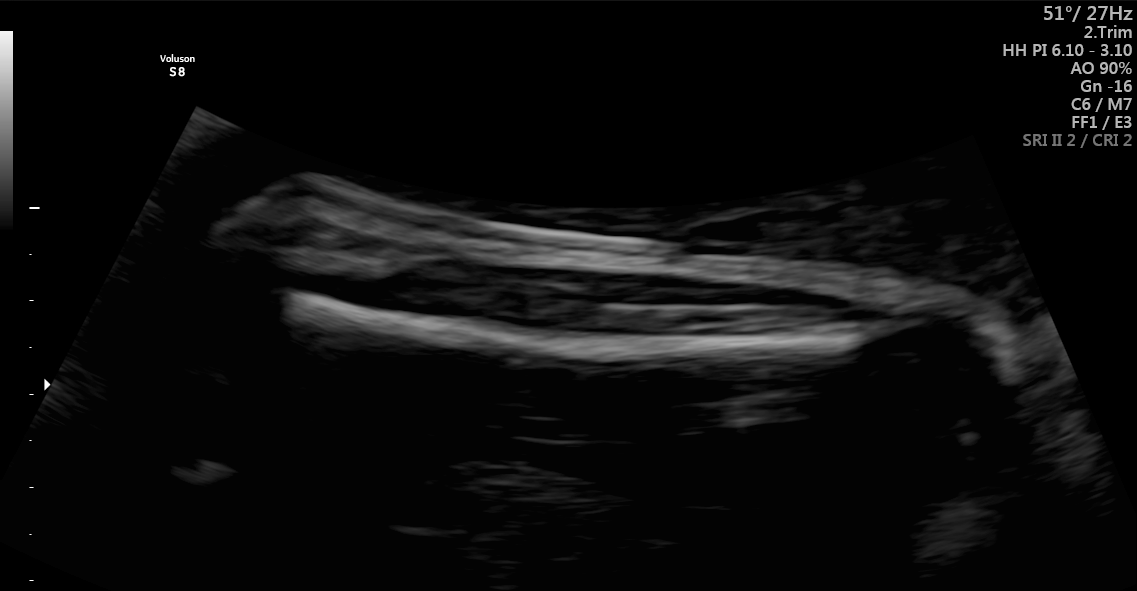
Which standard ultrasound plane is shown: fetal abdomen, fetal brain, fetal femur, fetal thorax, maternal cervix, or other? If it's fetal brain and one of the three standard brain planes (trans-thalamic, trans-cerebellum, trans-ventricular), name which.

Fetal femur